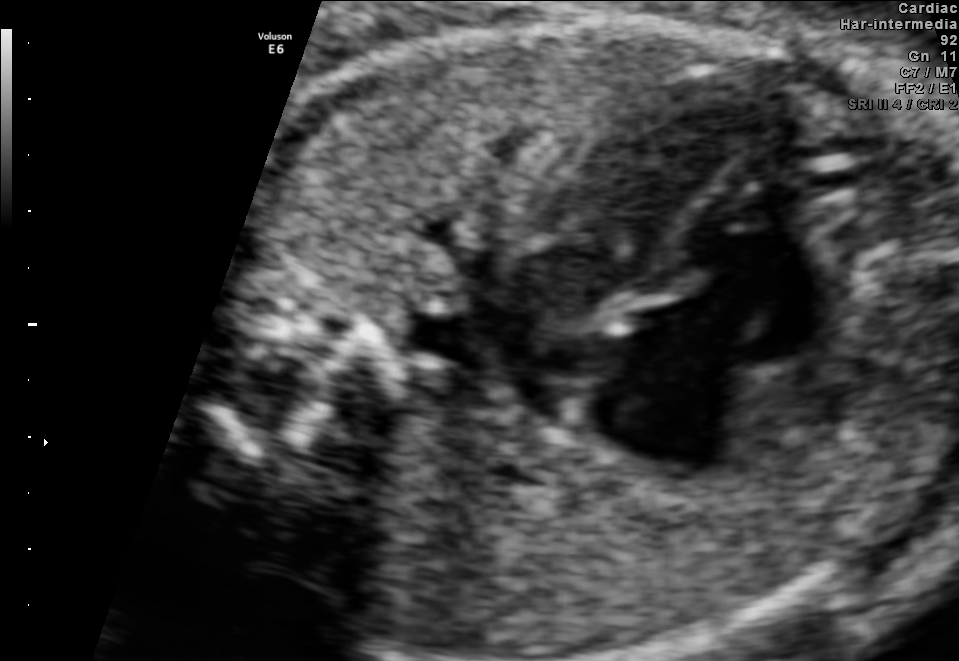
This is a 2D ultrasound frame. Does it show fetal abdomen, fetal brain, fetal femur, fetal thorax, maternal cervix, or other? If it's fetal brain and one of the three standard brain planes (trans-thalamic, trans-cerebellum, trans-ventricular), name which.

Fetal thorax